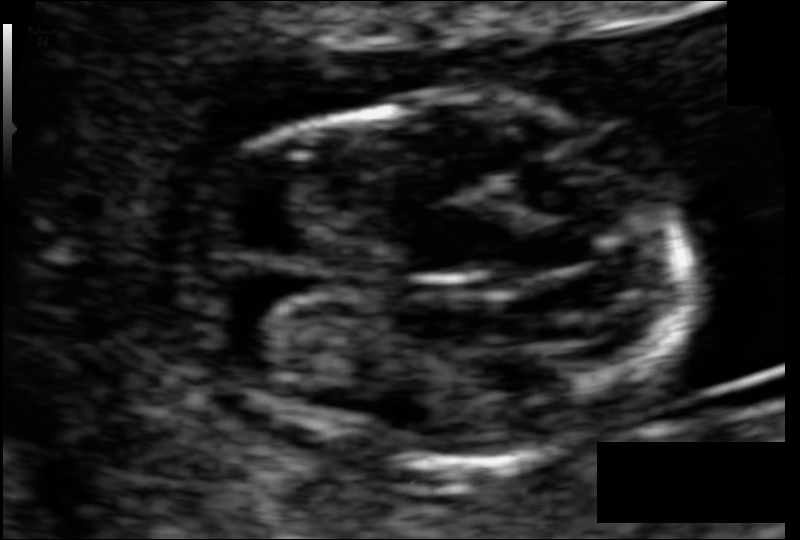
Fetal head ultrasound. Image width: 41.8 mm. Where is the fetal head?

Head bounding box: [180,100,697,463]